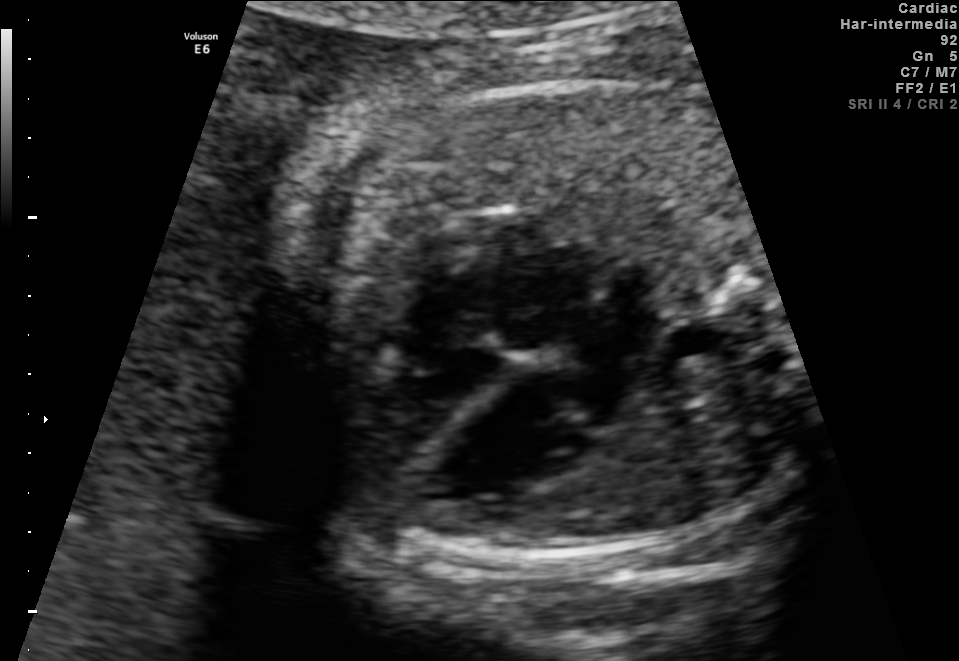
Which standard ultrasound plane is shown: fetal abdomen, fetal brain, fetal femur, fetal thorax, maternal cervix, or other? If it's fetal brain and one of the three standard brain planes (trans-thalamic, trans-cerebellum, trans-ventricular), name which.

Fetal thorax